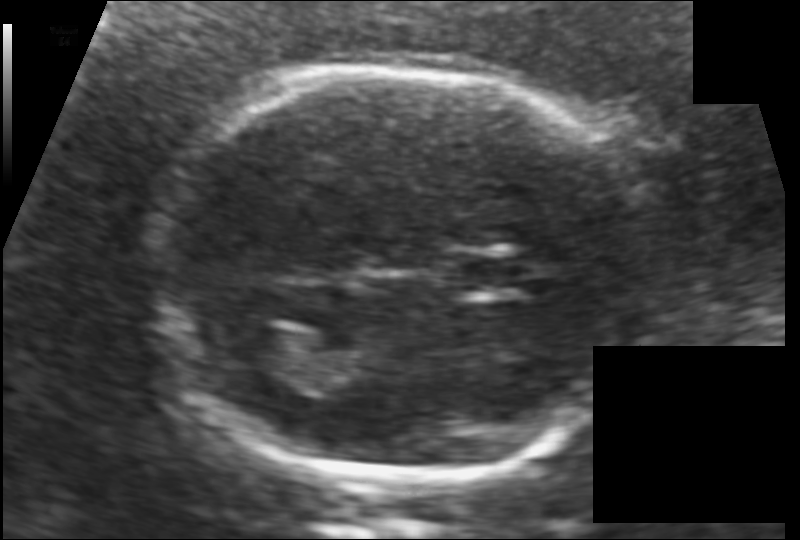
Fetal head ultrasound. Image width: 94.0 mm. Locate the lateral ventricle.

Lateral ventricle: [220,315,300,376]